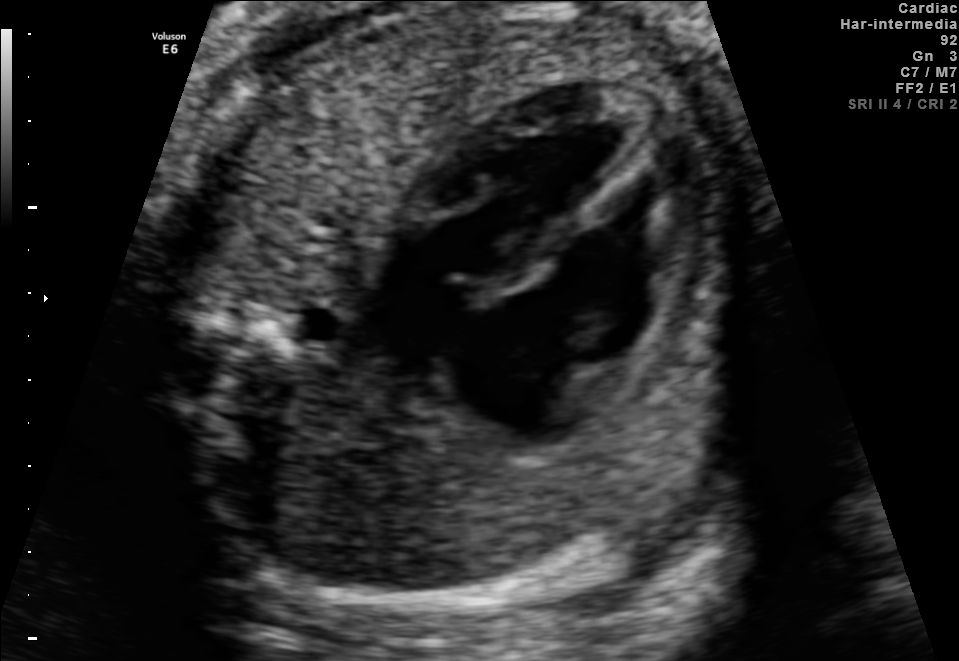
This is a 2D ultrasound frame. Does it show fetal abdomen, fetal brain, fetal femur, fetal thorax, maternal cervix, or other? If it's fetal brain and one of the three standard brain planes (trans-thalamic, trans-cerebellum, trans-ventricular), name which.

Fetal thorax